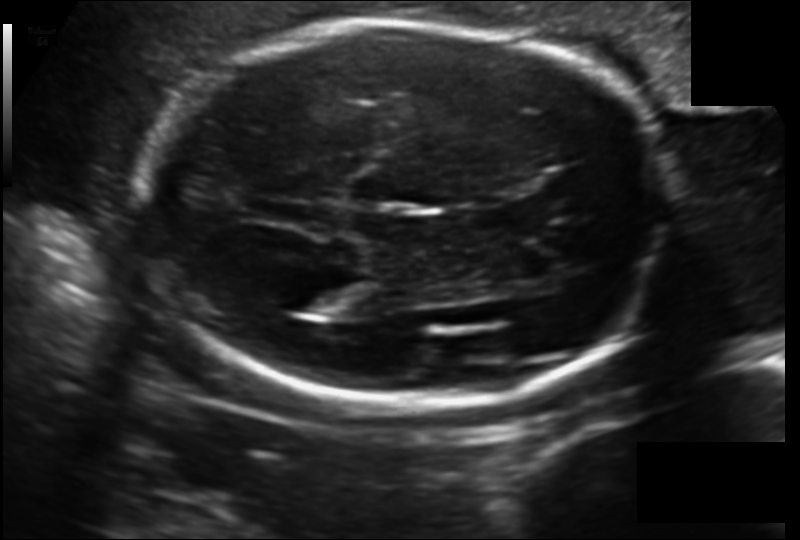
Fetal head ultrasound. Image width: 121.4 mm. Where is the fetal head?

Head bounding box: [143,19,669,407]